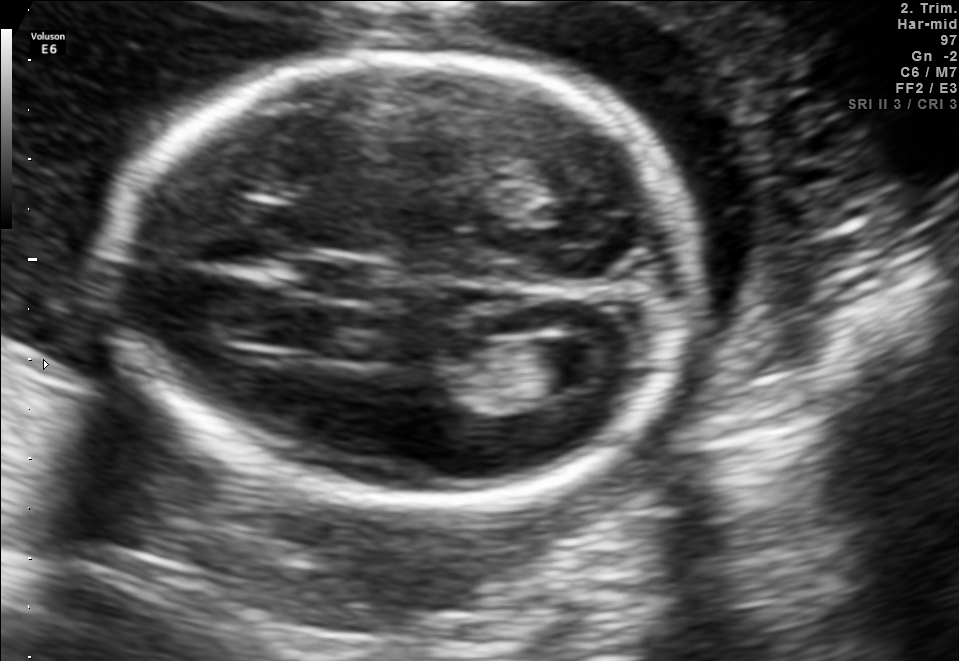
Fetal brain, trans-ventricular plane. Locate the fetal head and, if visible, the cavum septum pellucidum (CSP) and lateral ventricle (LV). Give bounding boxes as [x1,y1,x2,y2].

Head: [94,44,711,521]
CSP: [293,257,374,302]
Lateral ventricle: [538,334,619,389]